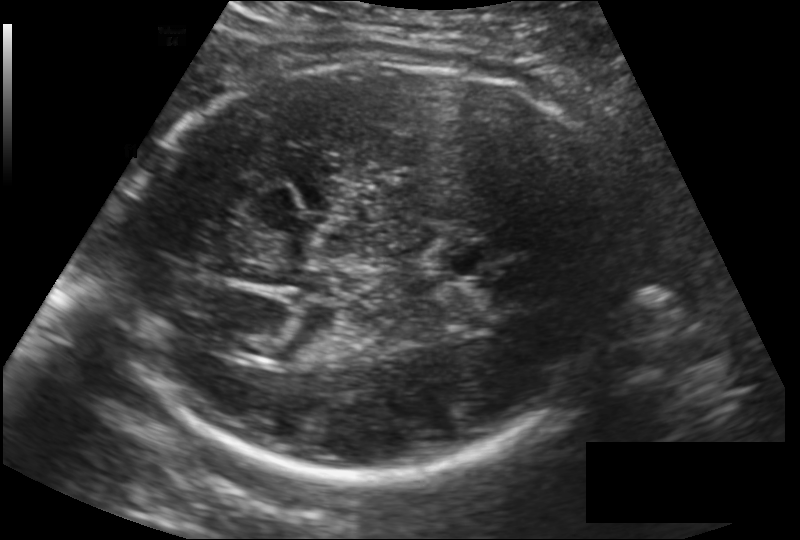
Measure the fetal head circumference shown in this ultrasound image. Image width: 148.6 mm.

Head circumference: 278.3 mm.